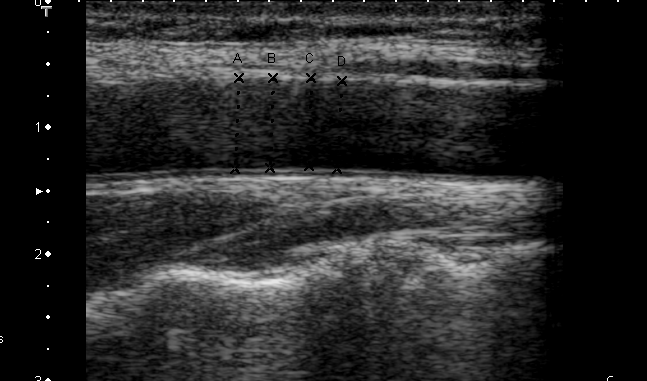
This is a 2D ultrasound frame. Does it show fetal abdomen, fetal brain, fetal femur, fetal thorax, maternal cervix, or other? If it's fetal brain and one of the three standard brain planes (trans-thalamic, trans-cerebellum, trans-ventricular), name which.

Other